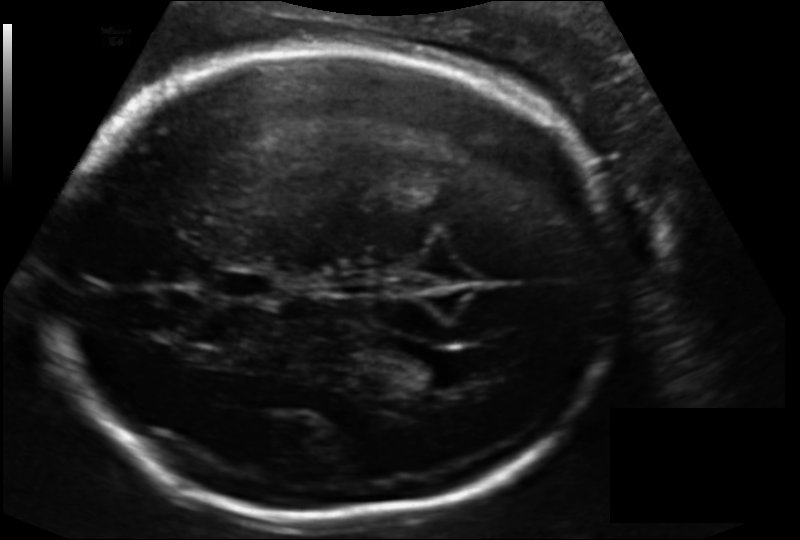
From this fetal ultrasound, estimate the head circumference (image width 124.7 mm).

Head circumference: 259.3 mm.